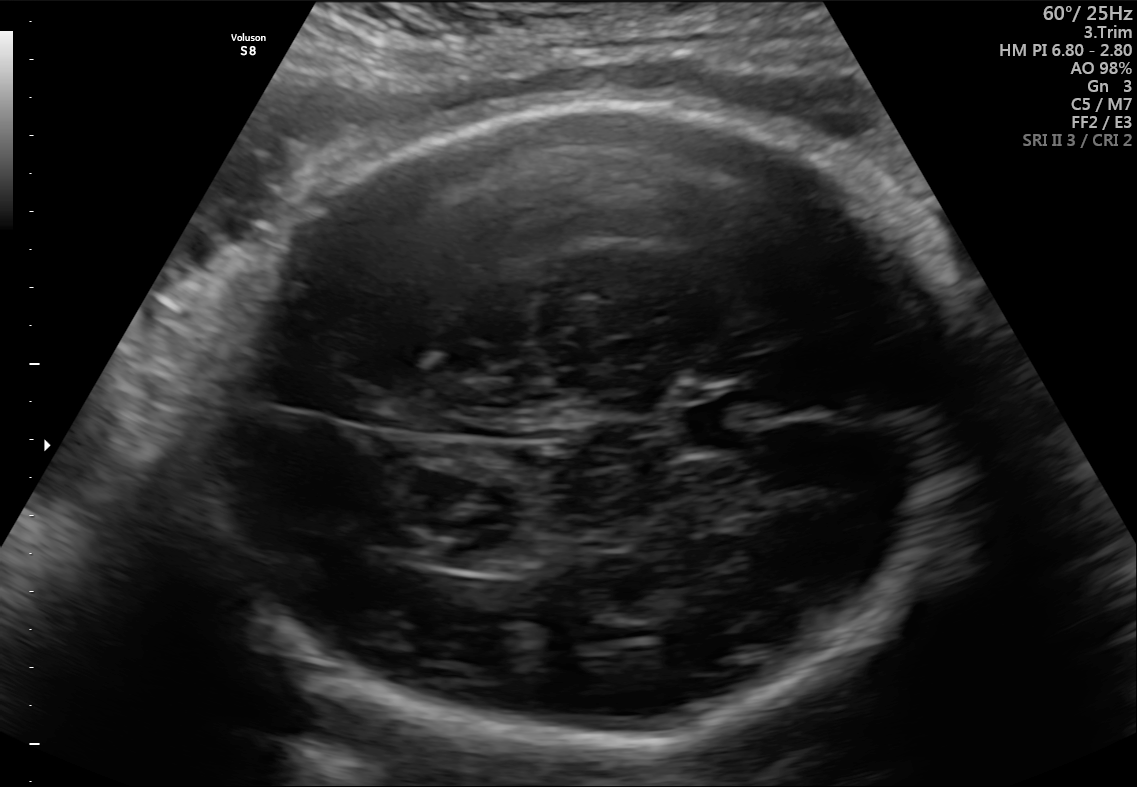
Fetal brain, trans-thalamic plane. Give [x1,y1,x2,y2] bounding boxes for each visible structure among: fetal head, CSP, LV.

Head: [183,102,964,756]
CSP: [678,394,761,455]
Lateral ventricle: [426,540,515,575]